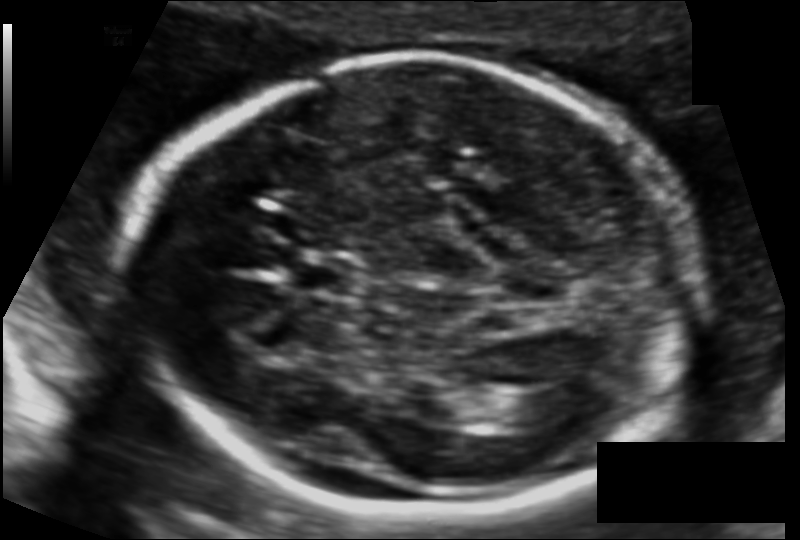
Fetal head ultrasound. Image width: 89.5 mm. Where is the cavum septum pellucidum?

CSP bounding box: [284,252,352,297]